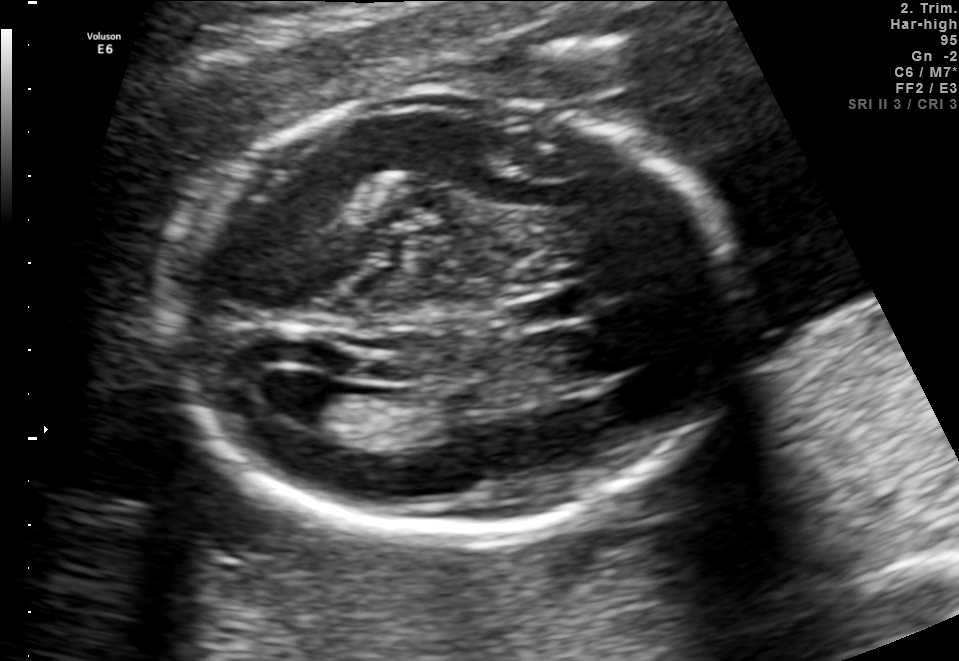
Fetal brain, trans-ventricular plane. Where is the fetal head?

Head bounding box: [156,85,757,546]